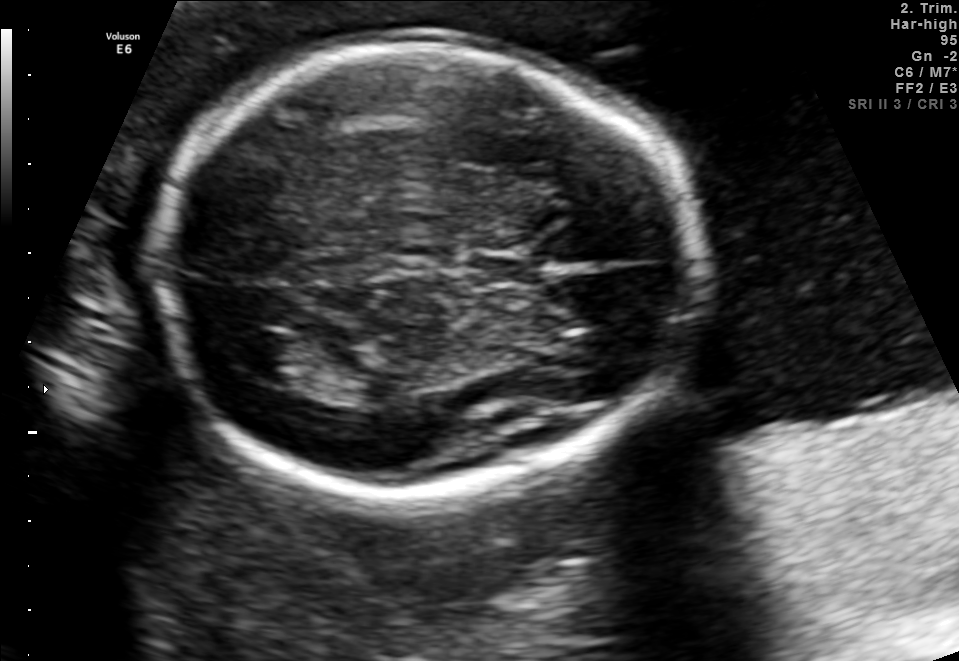
Fetal brain, trans-thalamic plane. Locate the fetal head.

Head: [151,41,698,496]